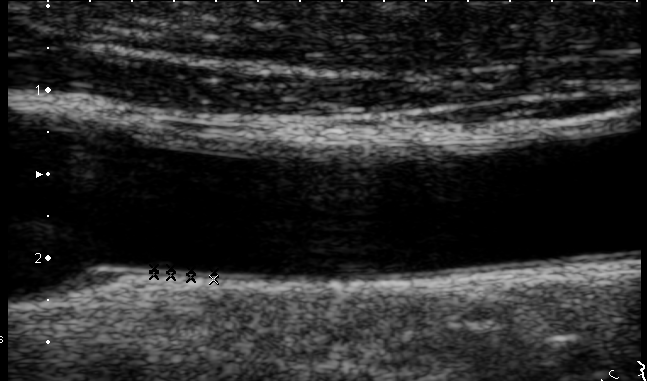
This is a 2D ultrasound frame. Does it show fetal abdomen, fetal brain, fetal femur, fetal thorax, maternal cervix, or other? If it's fetal brain and one of the three standard brain planes (trans-thalamic, trans-cerebellum, trans-ventricular), name which.

Other